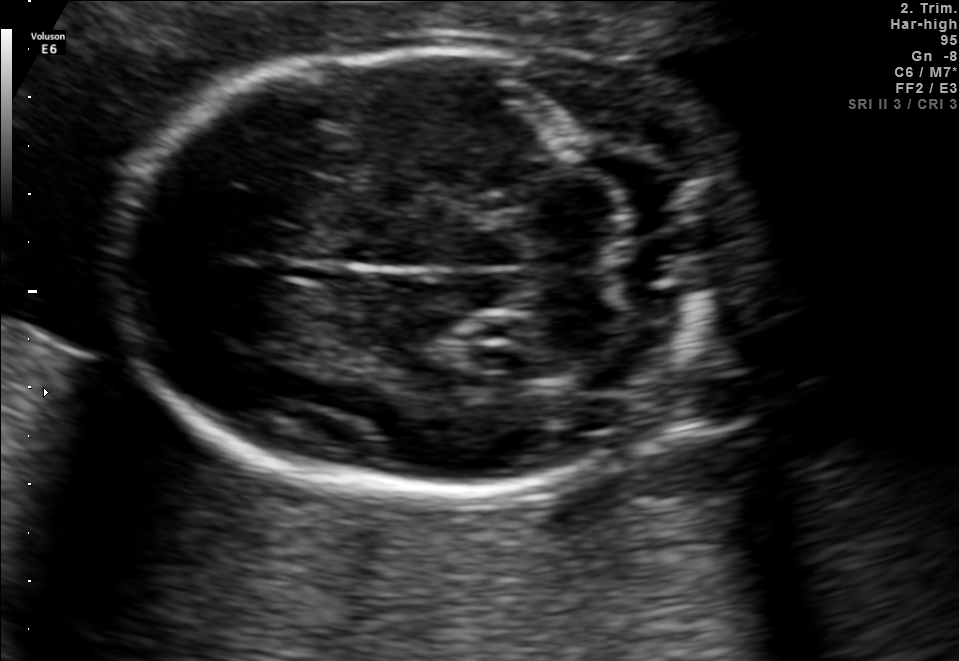
Fetal brain, trans-cerebellum plane. Locate the fetal head.

Head: [111,50,752,491]